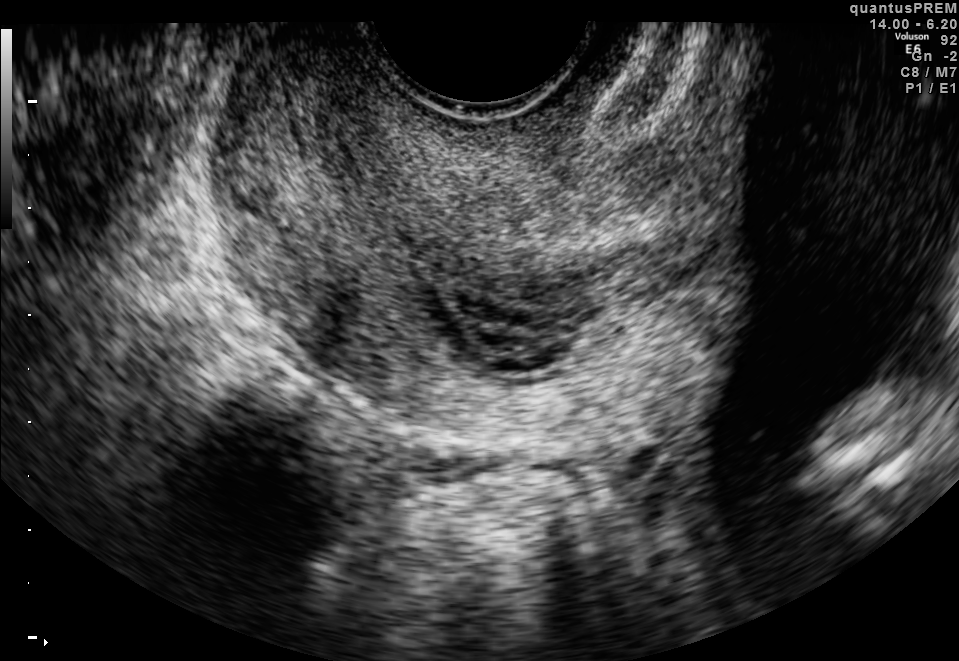
Which standard ultrasound plane is shown: fetal abdomen, fetal brain, fetal femur, fetal thorax, maternal cervix, or other? If it's fetal brain and one of the three standard brain planes (trans-thalamic, trans-cerebellum, trans-ventricular), name which.

Maternal cervix